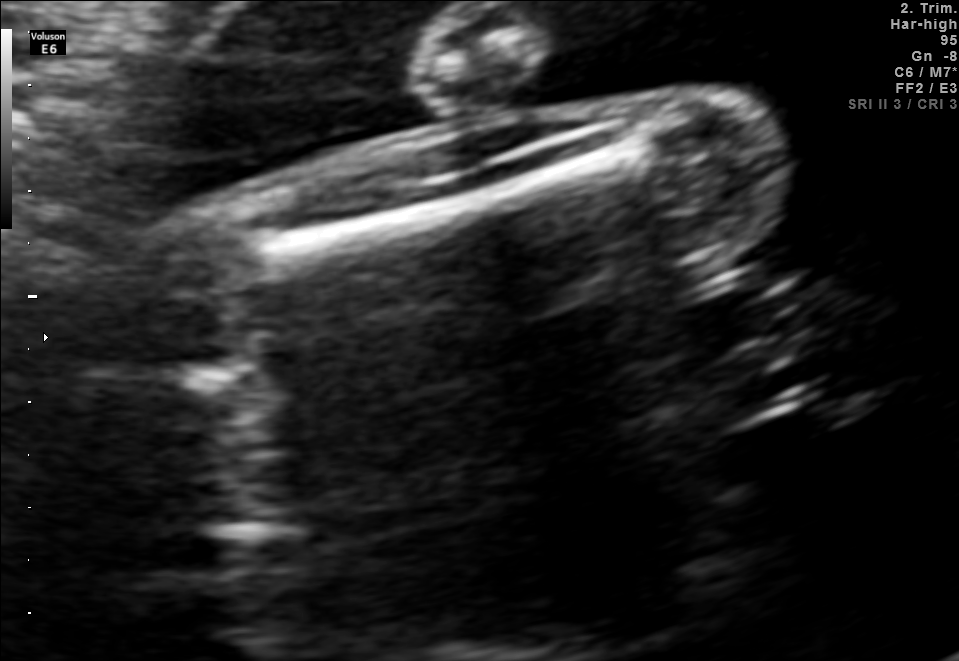
Identify the standard plane in this ultrasound image: fetal abdomen, fetal brain, fetal femur, fetal thorax, maternal cervix, or other. If it's fetal brain and one of the three standard brain planes (trans-thalamic, trans-cerebellum, trans-ventricular), name which.

Fetal femur